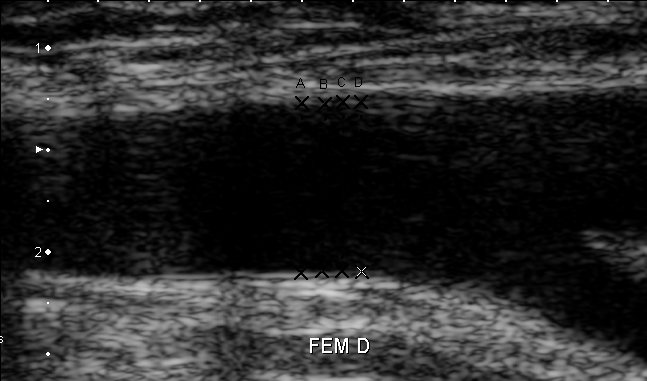
Which standard ultrasound plane is shown: fetal abdomen, fetal brain, fetal femur, fetal thorax, maternal cervix, or other? If it's fetal brain and one of the three standard brain planes (trans-thalamic, trans-cerebellum, trans-ventricular), name which.

Other